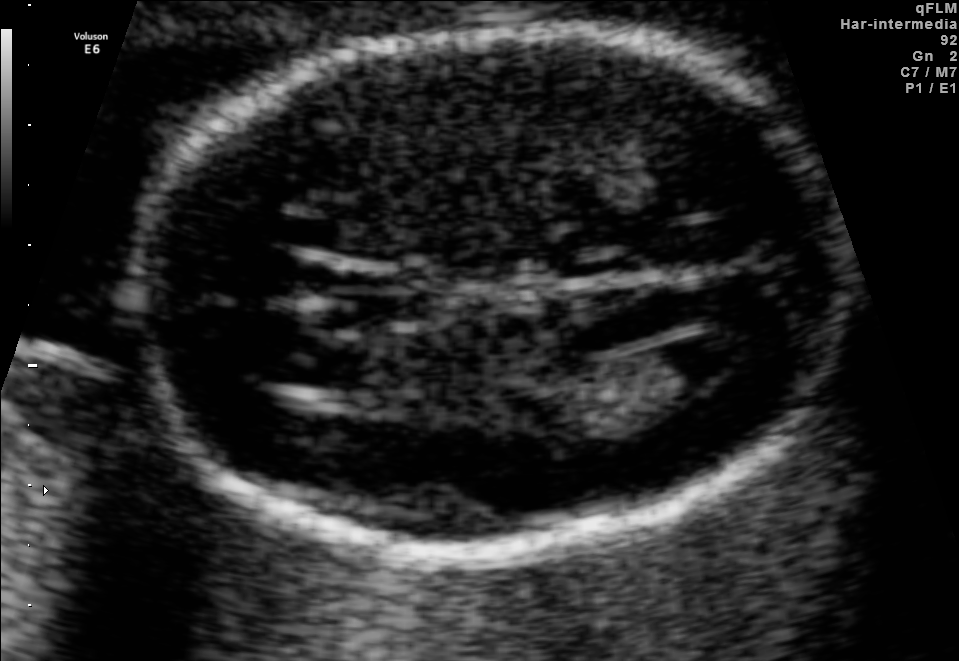
Fetal brain, trans-ventricular plane. Give [x1,y1,x2,y2] bounding boxes for each visible structure among: fetal head, CSP, LV.

Head: [131,22,840,559]
CSP: [314,272,442,324]
Lateral ventricle: [643,323,755,406]